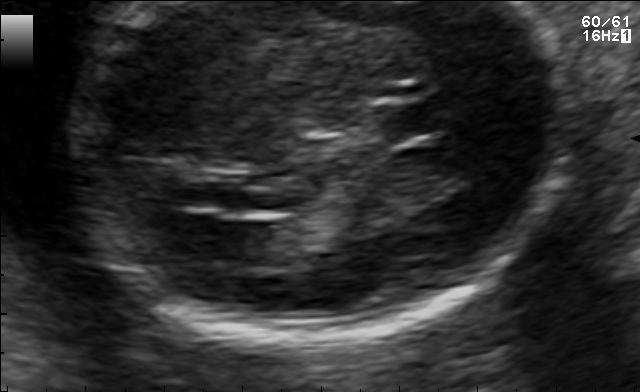
Fetal brain, trans-ventricular plane. Locate the cavum septum pellucidum.

CSP: [379,94,458,144]